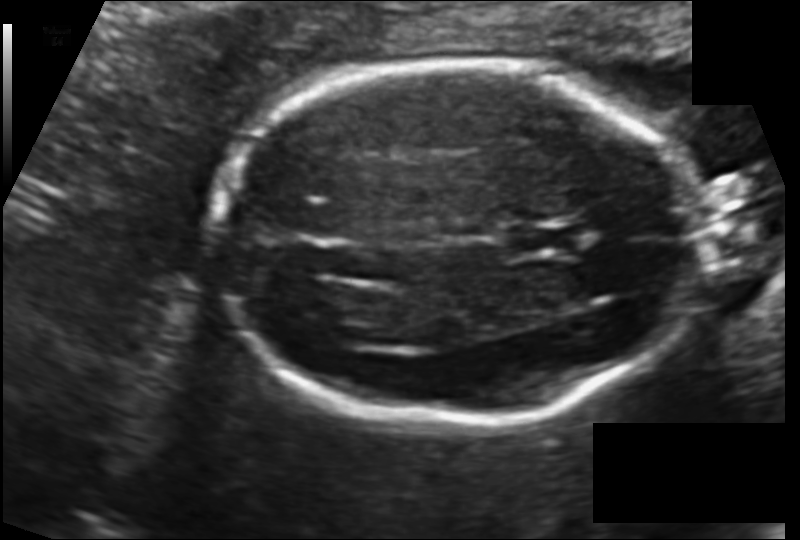
Measure the fetal head circumference shown in this ultrasound image. Image width: 98.3 mm.

Head circumference: 169.3 mm.